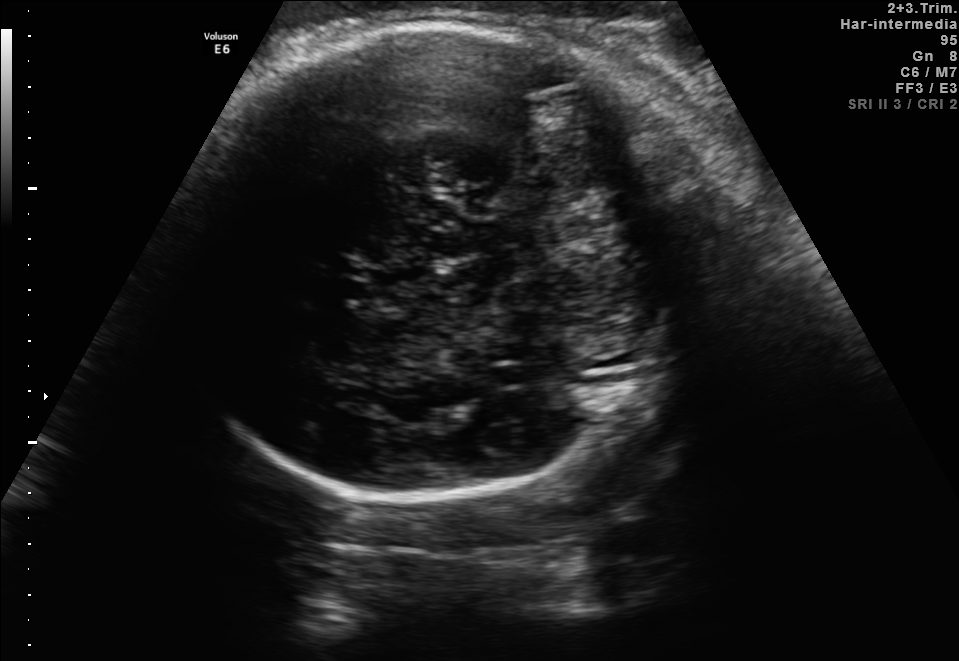
Fetal brain, trans-cerebellum plane. Locate the fetal head and, if visible, the cavum septum pellucidum (CSP) and lateral ventricle (LV). Give bounding boxes as [x1,y1,x2,y2].

Head: [172,21,687,500]